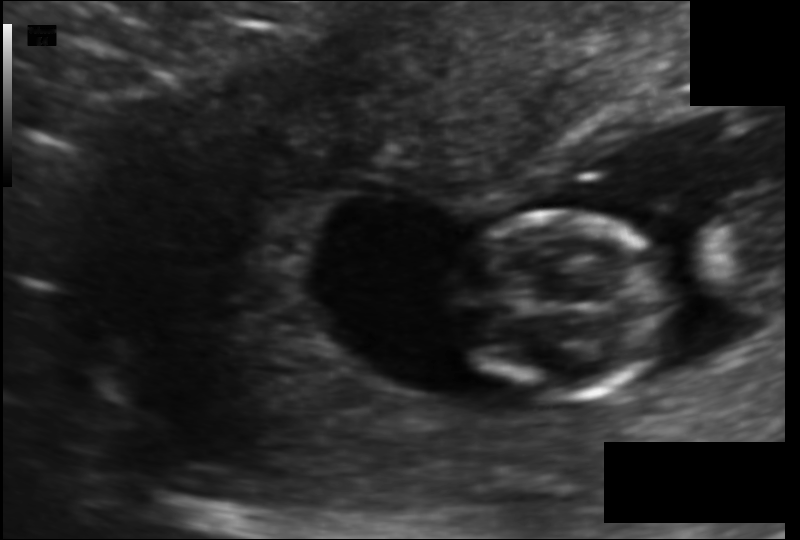
What is the fetal head circumference? Image width is 82.9 mm.

70.0 mm